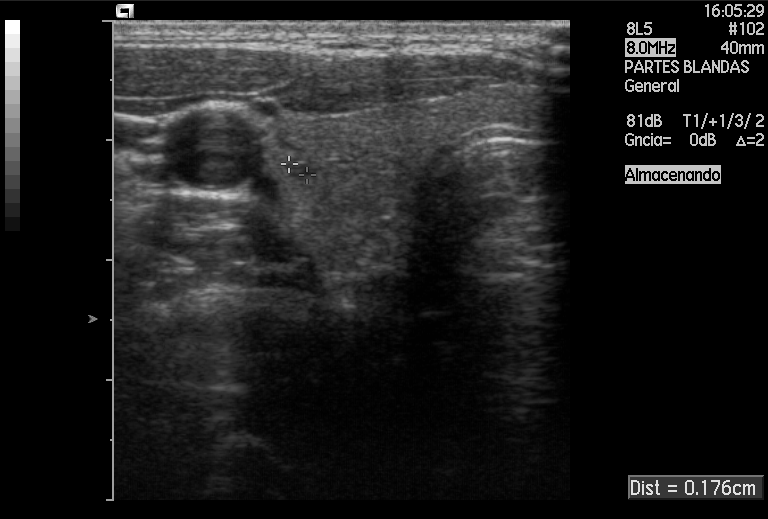
Classify this ultrasound image as one of these — fetal abdomen, fetal brain, fetal femur, fetal thorax, maternal cervix, or other. If it's fetal brain and one of the three standard brain planes (trans-thalamic, trans-cerebellum, trans-ventricular), name which.

Other